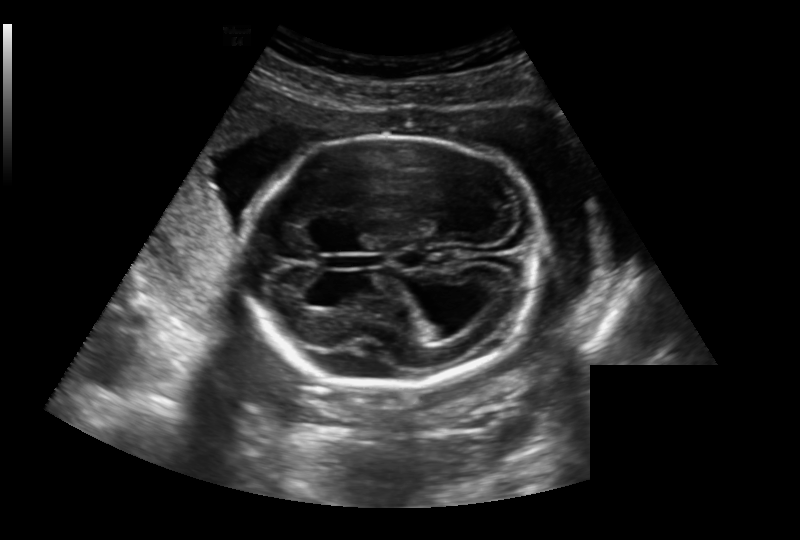
Fetal head ultrasound. Image width: 188.6 mm. Locate the fetal head.

Head: [242,136,541,385]